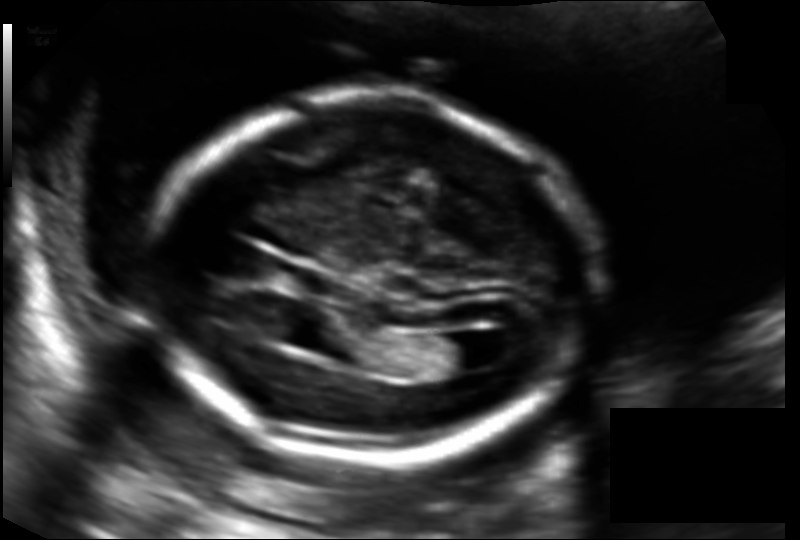
Fetal head ultrasound. Image width: 104.2 mm. Give [x1,y1,x2,y2] bounding boxes for each visible structure among: fetal head, CSP, LV.

Head: [151,97,591,461]
CSP: [277,258,336,300]
Lateral ventricle: [435,331,493,374]